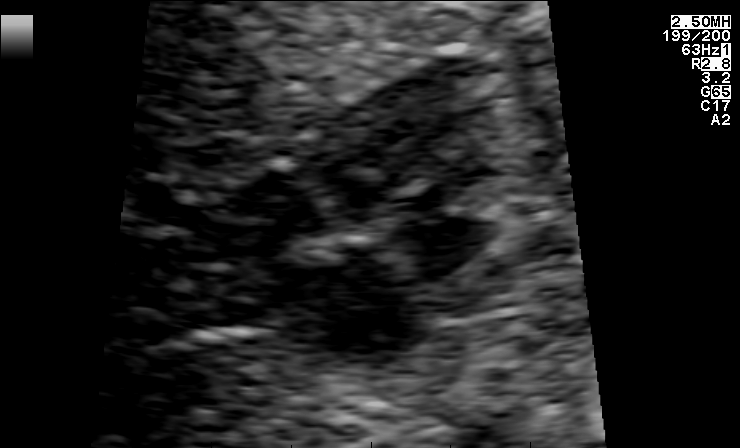
This is a 2D ultrasound frame. Does it show fetal abdomen, fetal brain, fetal femur, fetal thorax, maternal cervix, or other? If it's fetal brain and one of the three standard brain planes (trans-thalamic, trans-cerebellum, trans-ventricular), name which.

Other